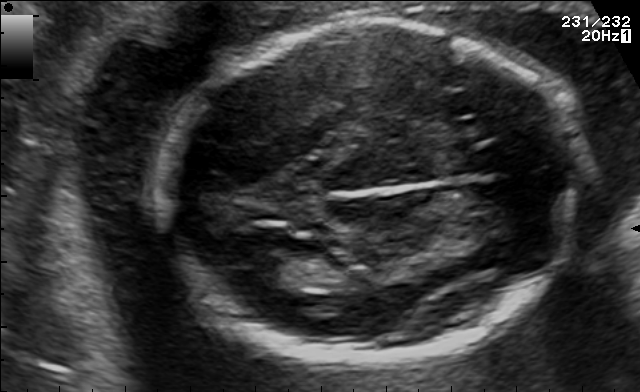
Fetal brain, trans-thalamic plane. Give [x1,y1,x2,y2] bounding boxes for each visible structure among: fetal head, CSP, LV.

Head: [154,20,582,362]
Lateral ventricle: [241,248,314,290]